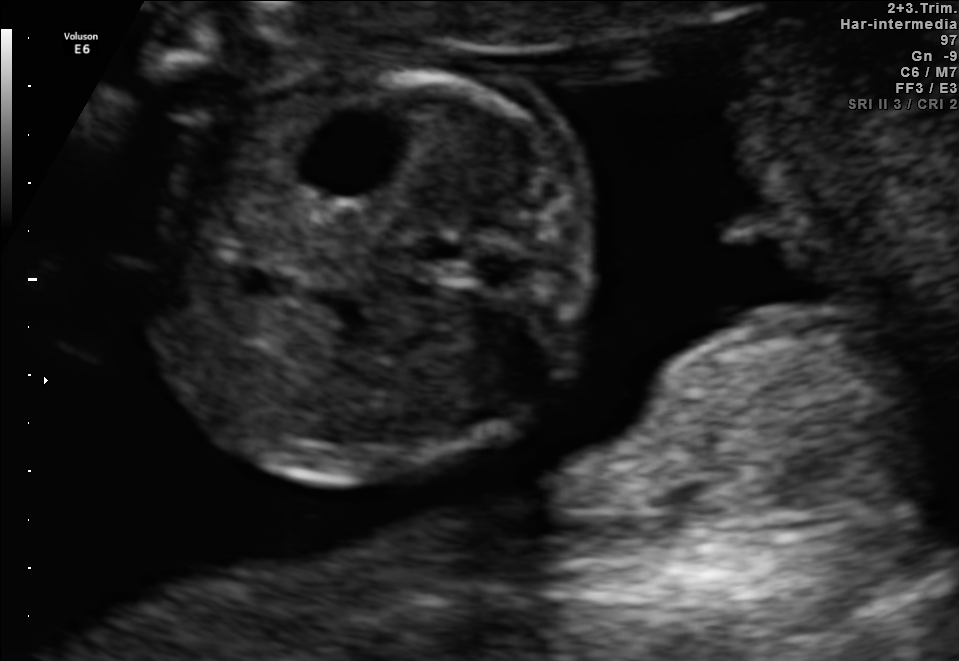
Classify this ultrasound image as one of these — fetal abdomen, fetal brain, fetal femur, fetal thorax, maternal cervix, or other. If it's fetal brain and one of the three standard brain planes (trans-thalamic, trans-cerebellum, trans-ventricular), name which.

Fetal abdomen